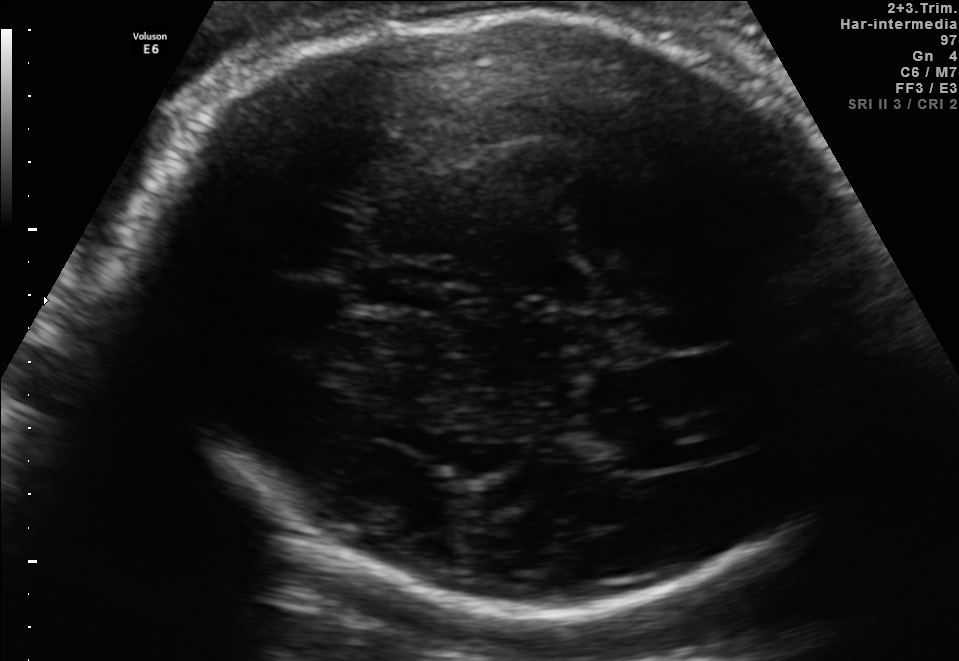
In this fetal brain, trans-thalamic plane, give the bounding box of the lateral ventricle.

[593,421,711,476]